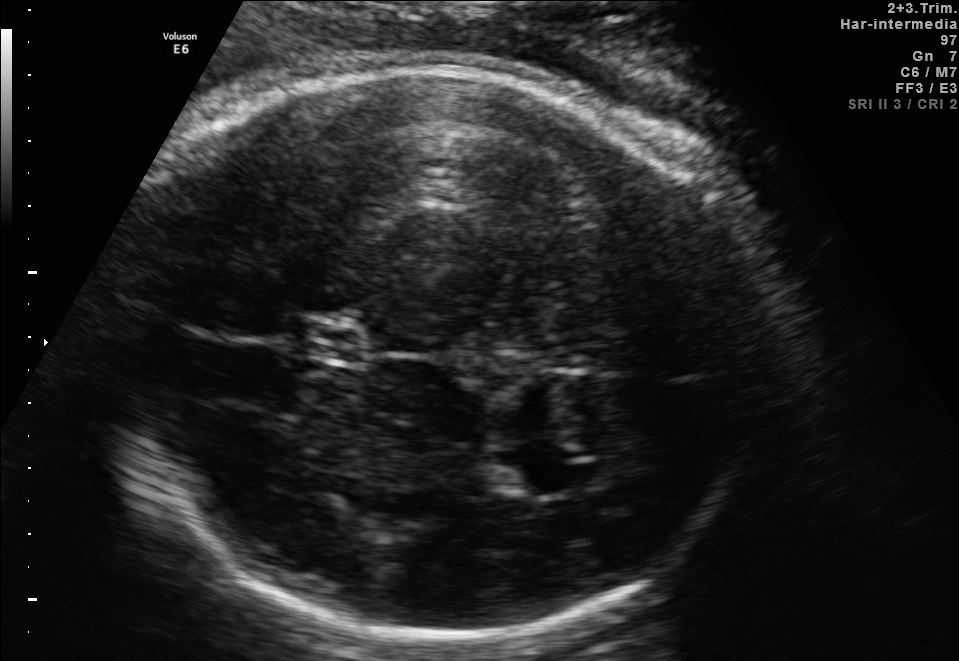
Fetal brain, trans-thalamic plane. Where is the cavum septum pellucidum?

CSP bounding box: [290,317,364,363]